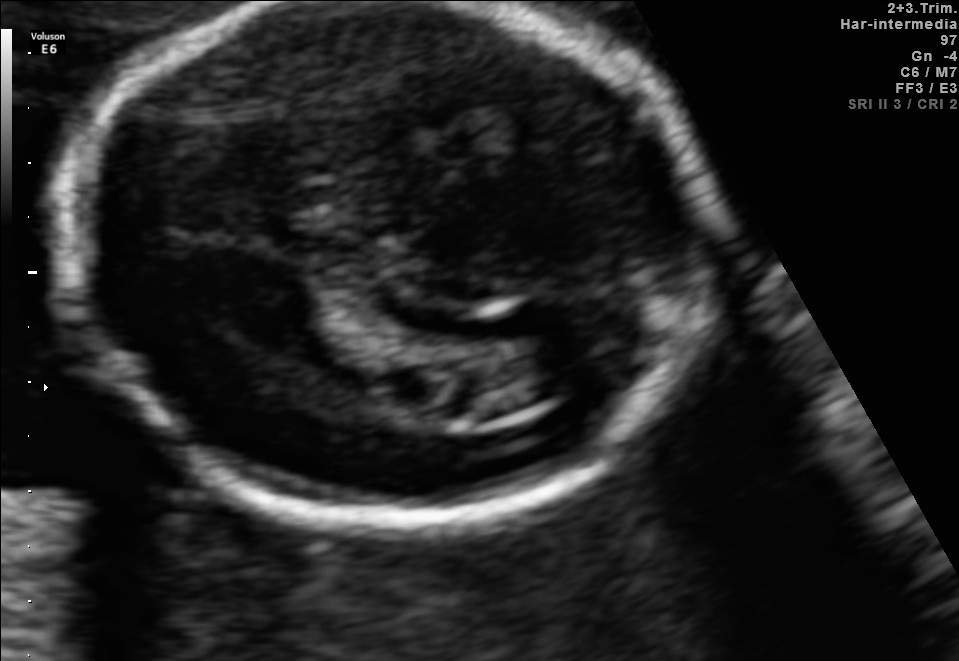
In this fetal brain, trans-ventricular plane, give bounding boxes for the head outline, cavum septum pellucidum (CSP), and lateral ventricle (LV), where visible.

Head: [47,3,736,542]
Lateral ventricle: [512,330,609,407]